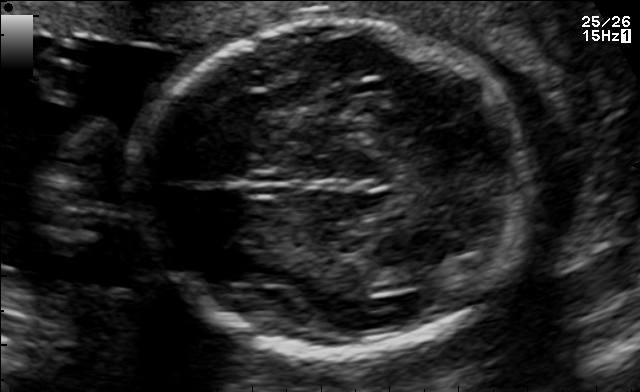
Fetal brain, trans-thalamic plane. Locate the fetal head.

Head: [137,23,523,354]